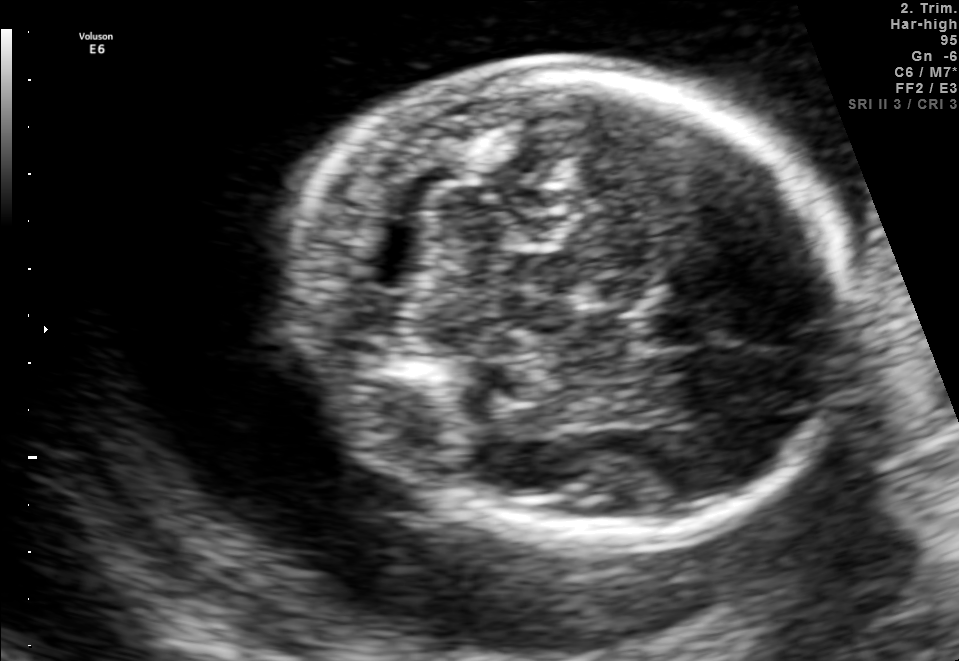
Fetal brain, trans-cerebellum plane. Locate the fetal head and, if visible, the cavum septum pellucidum (CSP) and lateral ventricle (LV). Give bounding boxes as [x1,y1,x2,y2].

Head: [297,63,846,538]
CSP: [635,308,714,352]